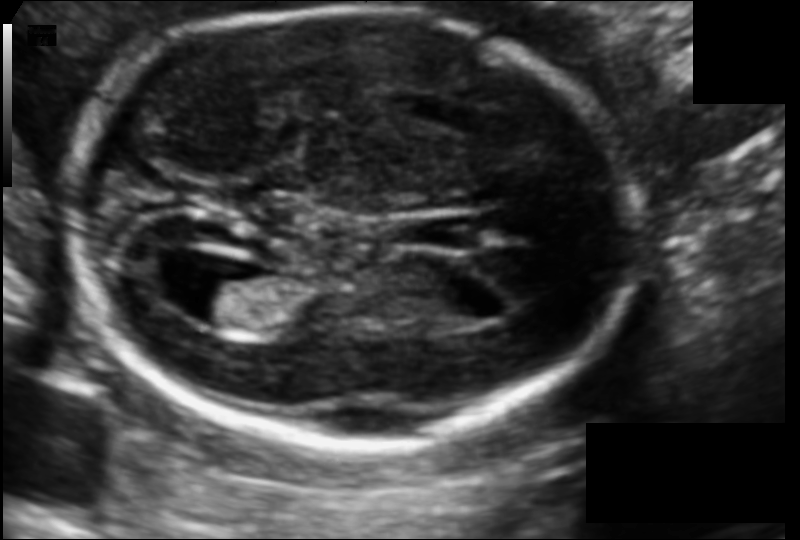
Fetal head ultrasound. Image width: 83.9 mm. Give [x1,y1,x2,y2] bounding boxes for each visible structure among: fetal head, CSP, LV.

Head: [69,6,631,448]
CSP: [421,216,479,250]
Lateral ventricle: [174,266,269,333]